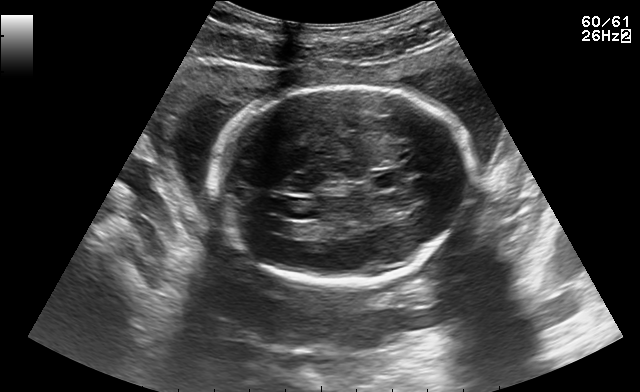
Fetal brain, trans-ventricular plane. Where is the cavum septum pellucidum?

CSP bounding box: [373,172,397,190]